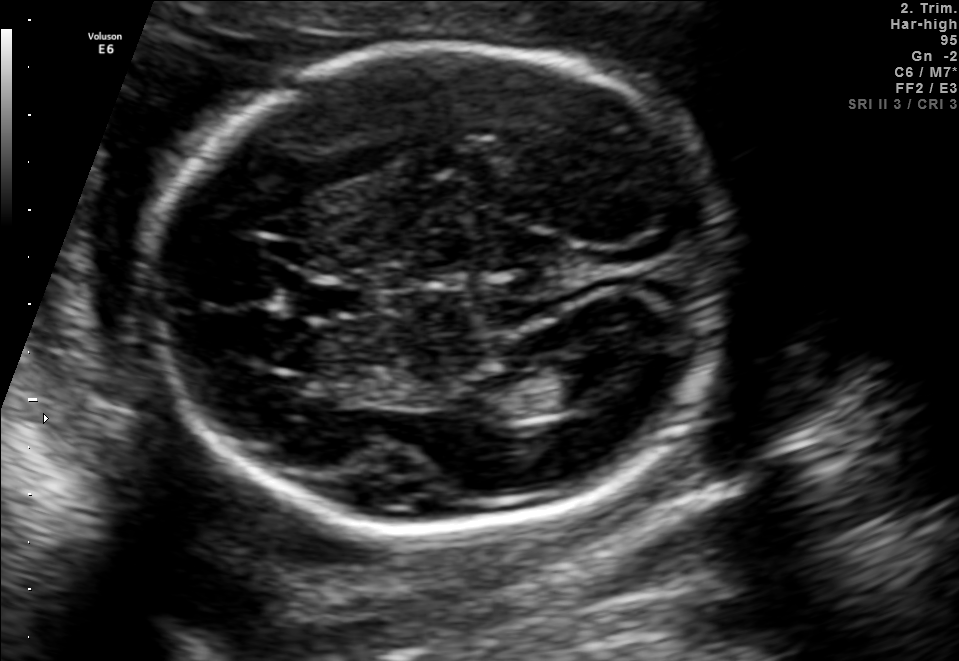
This is a 2D ultrasound frame. Does it show fetal abdomen, fetal brain, fetal femur, fetal thorax, maternal cervix, or other? If it's fetal brain and one of the three standard brain planes (trans-thalamic, trans-cerebellum, trans-ventricular), name which.

Fetal brain (trans-ventricular plane)